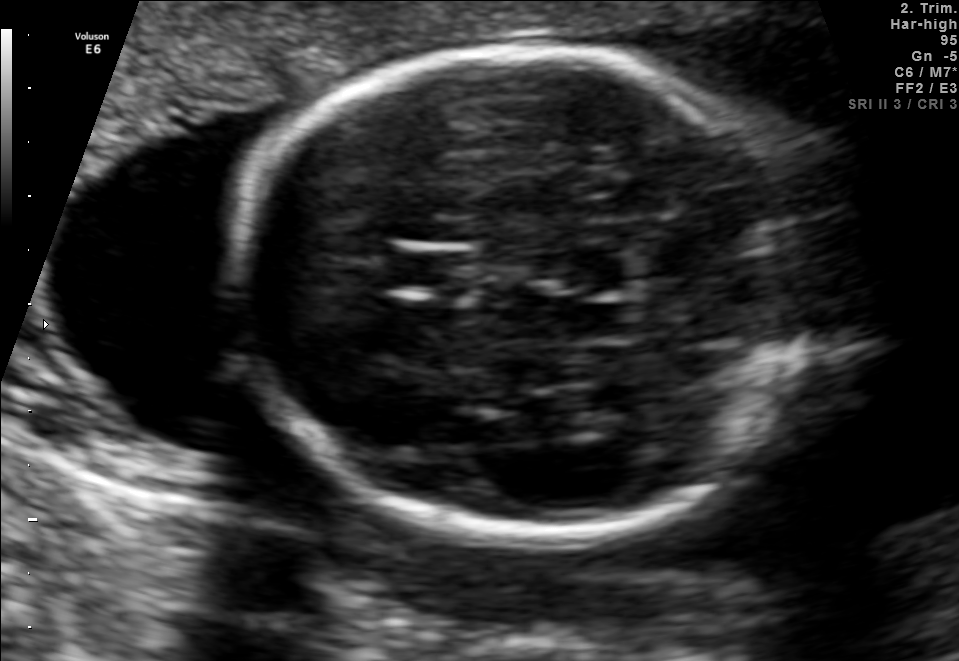
In this fetal brain, trans-thalamic plane, give the bounding box of the fetal head.

[228,50,813,541]